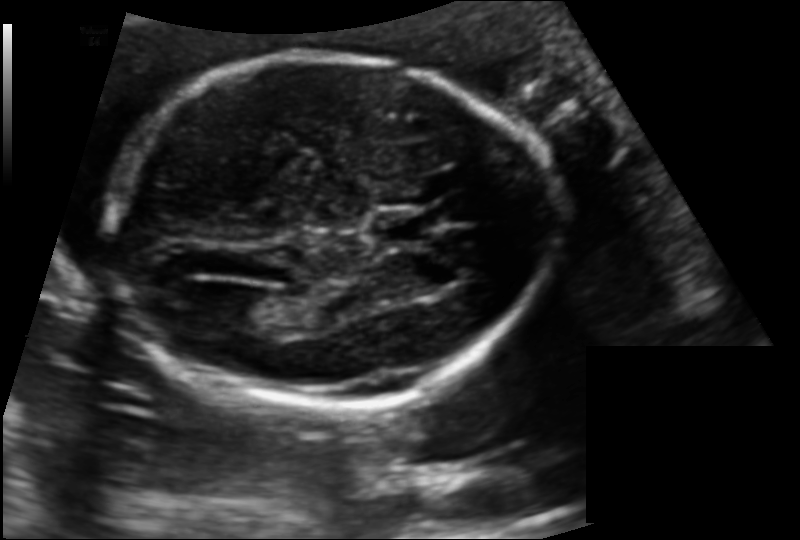
Fetal head ultrasound. Image width: 105.8 mm. Where is the fetal head?

Head bounding box: [106,56,551,404]